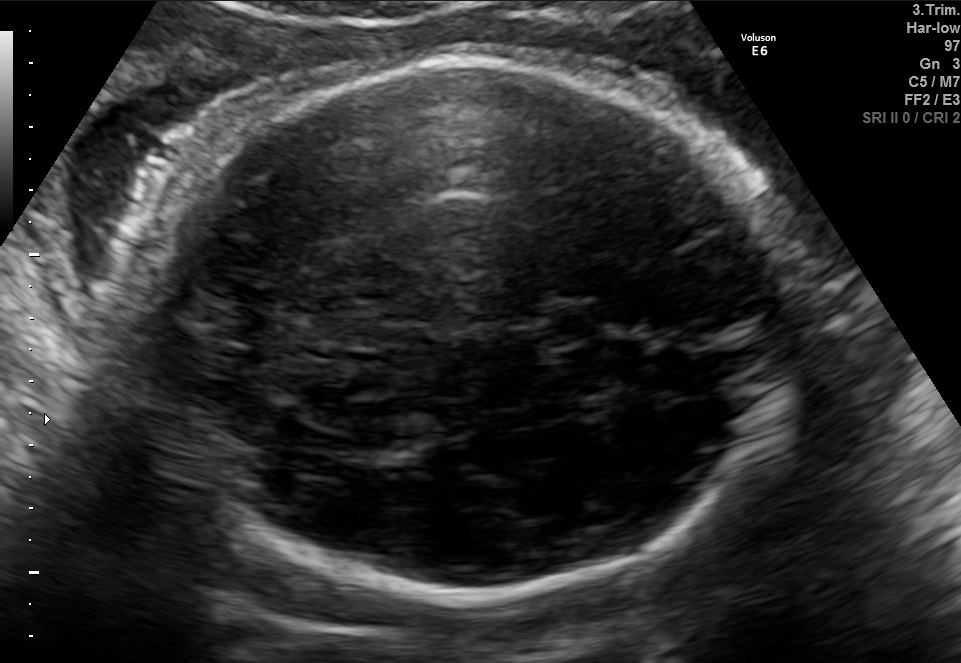
In this fetal brain, trans-thalamic plane, give bounding boxes for the head outline, cavum septum pellucidum (CSP), and lateral ventricle (LV), where visible.

Head: [130,63,797,598]
CSP: [539,296,616,350]